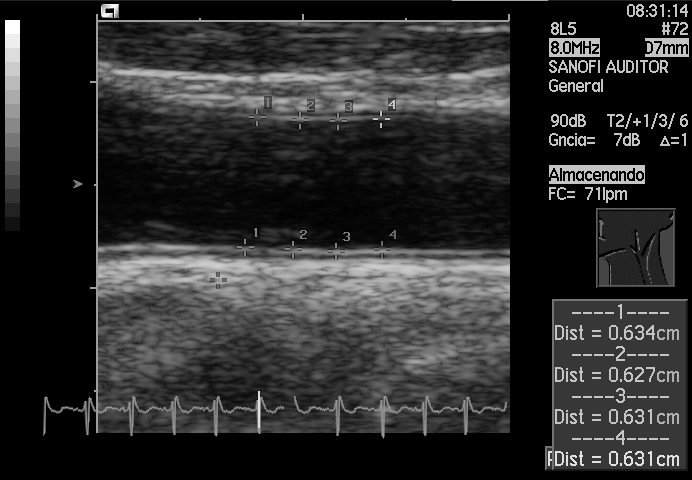
Classify this ultrasound image as one of these — fetal abdomen, fetal brain, fetal femur, fetal thorax, maternal cervix, or other. If it's fetal brain and one of the three standard brain planes (trans-thalamic, trans-cerebellum, trans-ventricular), name which.

Other